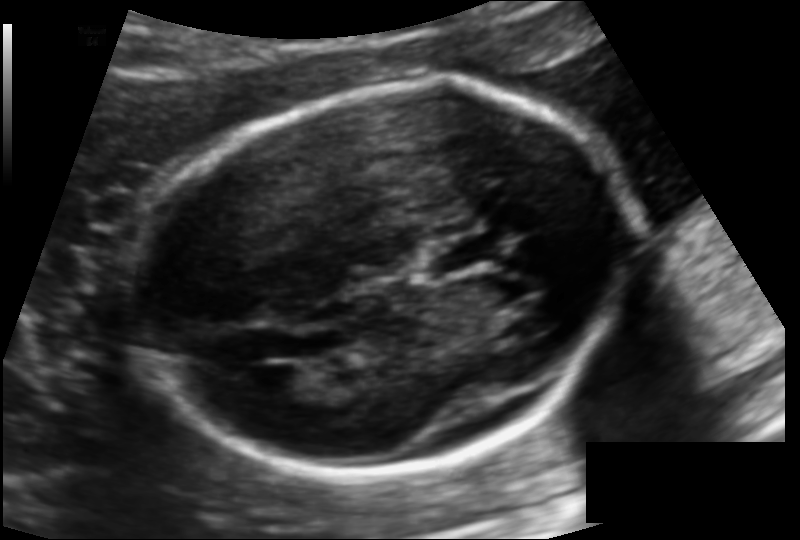
Fetal head ultrasound. Image width: 99.2 mm. Locate the fetal head and, if visible, the cavum septum pellucidum (CSP) and lateral ventricle (LV). Give bounding boxes as [x1,y1,x2,y2].

Head: [135,89,631,471]
CSP: [416,228,503,284]
Lateral ventricle: [252,365,309,400]